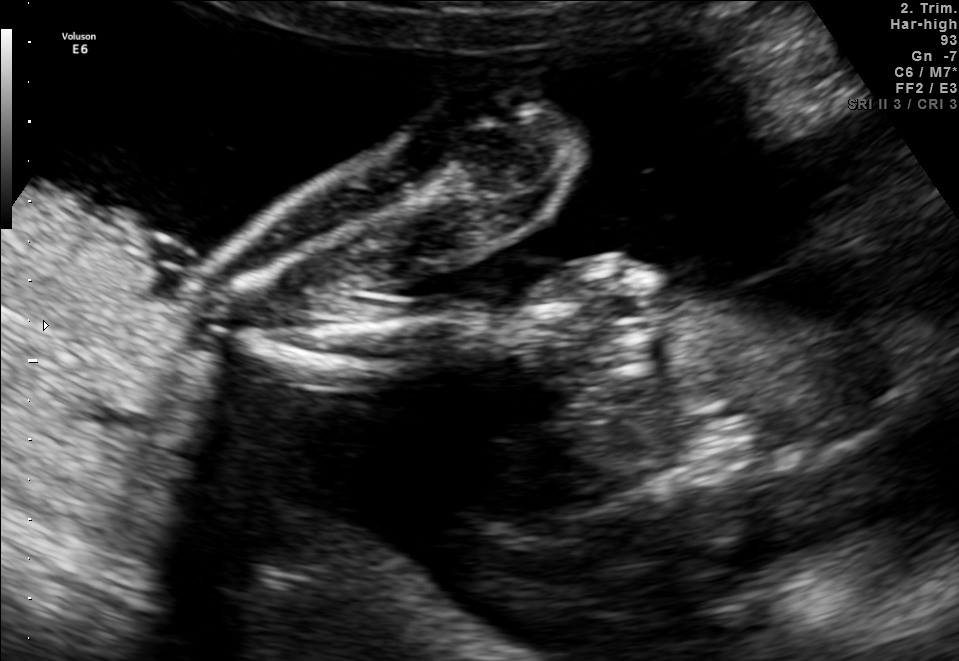
Which standard ultrasound plane is shown: fetal abdomen, fetal brain, fetal femur, fetal thorax, maternal cervix, or other? If it's fetal brain and one of the three standard brain planes (trans-thalamic, trans-cerebellum, trans-ventricular), name which.

Other